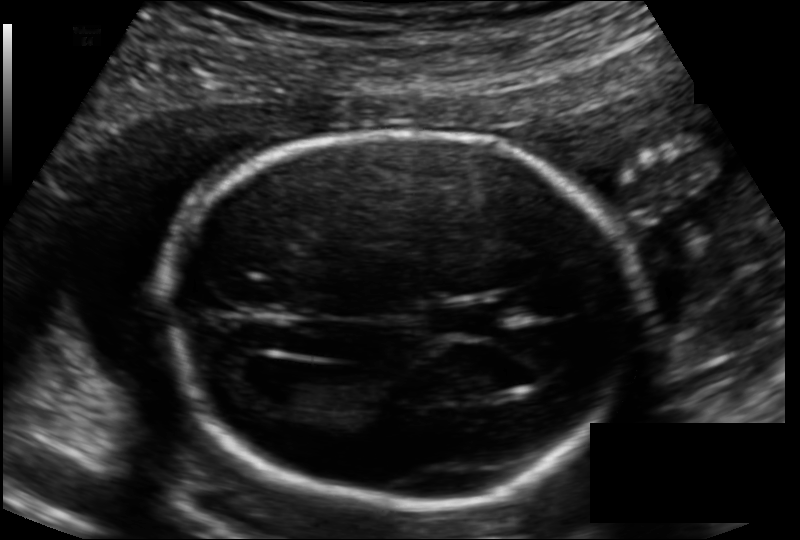
Estimate the fetal head circumference from this 2D ultrasound. Image width: 100.8 mm.

Head circumference: 171.2 mm.